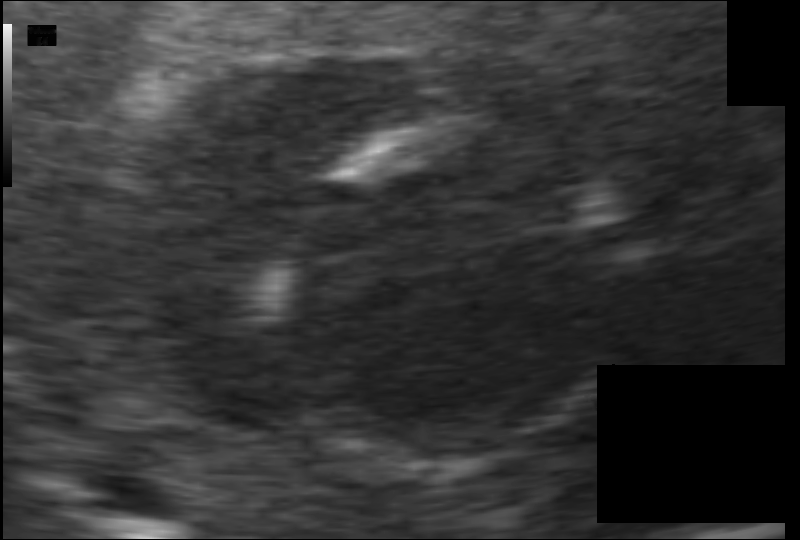
Estimate the fetal head circumference from this 2D ultrasound. Image width: 55.7 mm.

Head circumference: 80.8 mm.